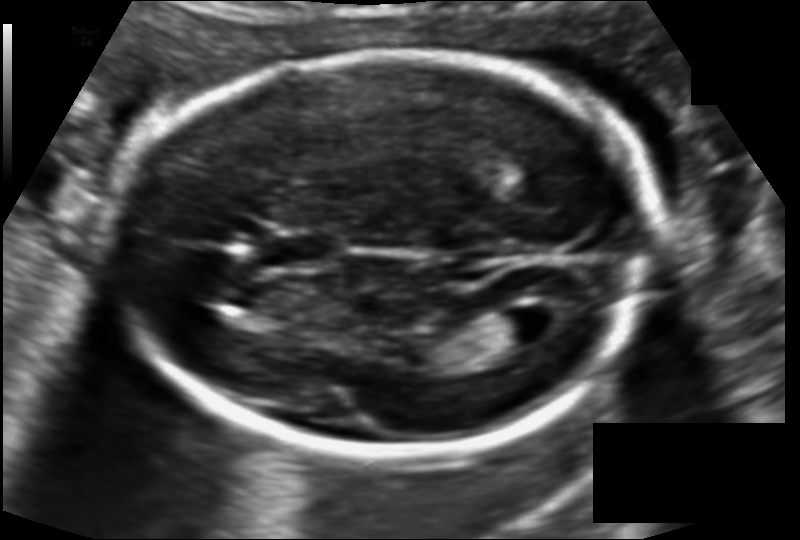
Fetal head ultrasound. Image width: 92.2 mm. Where is the lateral ventricle?

Lateral ventricle bounding box: [483,297,561,355]